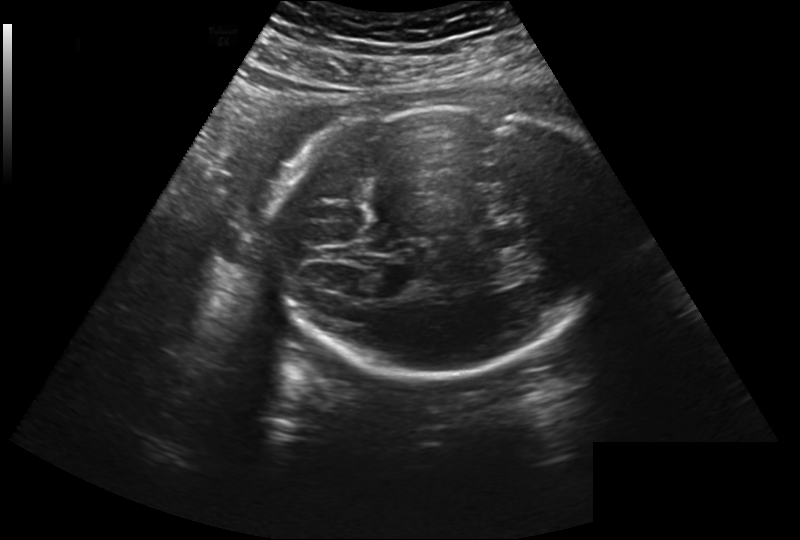
Fetal head ultrasound. Image width: 208.3 mm. Locate the fetal head and, if visible, the cavum septum pellucidum (CSP) and lateral ventricle (LV). Give bounding boxes as [x1,y1,x2,y2].

Head: [268,105,622,377]
CSP: [477,223,522,251]
Lateral ventricle: [320,263,372,298]